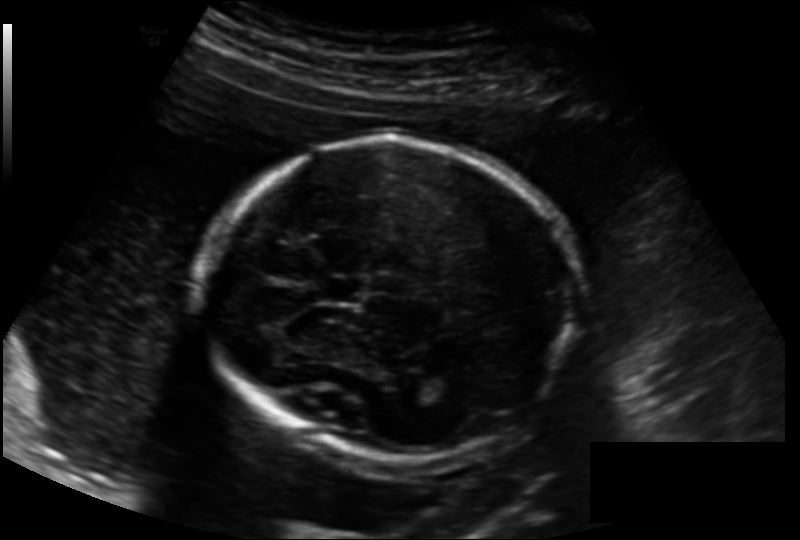
Fetal head ultrasound. Image width: 126.5 mm. Locate the cavum septum pellucidum.

CSP: [319,279,363,301]